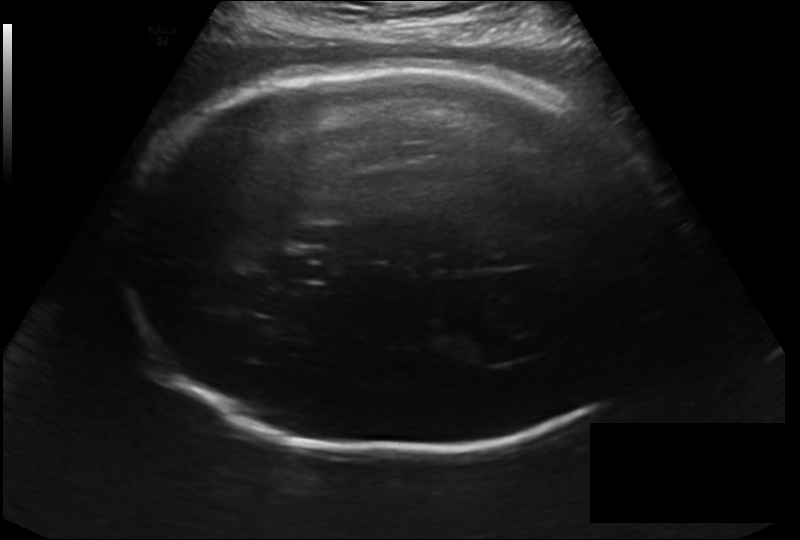
Fetal head ultrasound. Image width: 171.6 mm. Give [x1,y1,x2,y2] bounding boxes for each visible structure among: fetal head, CSP, LV.

Head: [122,64,677,452]
CSP: [279,247,329,283]
Lateral ventricle: [467,334,531,369]